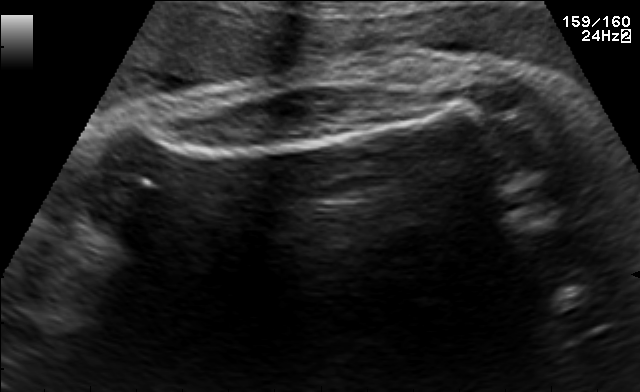
Identify the standard plane in this ultrasound image: fetal abdomen, fetal brain, fetal femur, fetal thorax, maternal cervix, or other. If it's fetal brain and one of the three standard brain planes (trans-thalamic, trans-cerebellum, trans-ventricular), name which.

Fetal femur